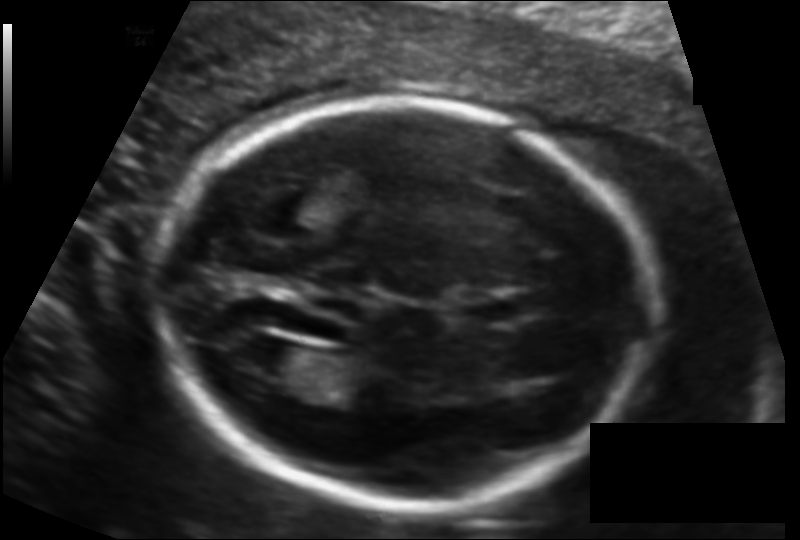
Fetal head ultrasound. Image width: 98.9 mm. Where is the cavum septum pellucidum?

CSP bounding box: [463,290,523,328]